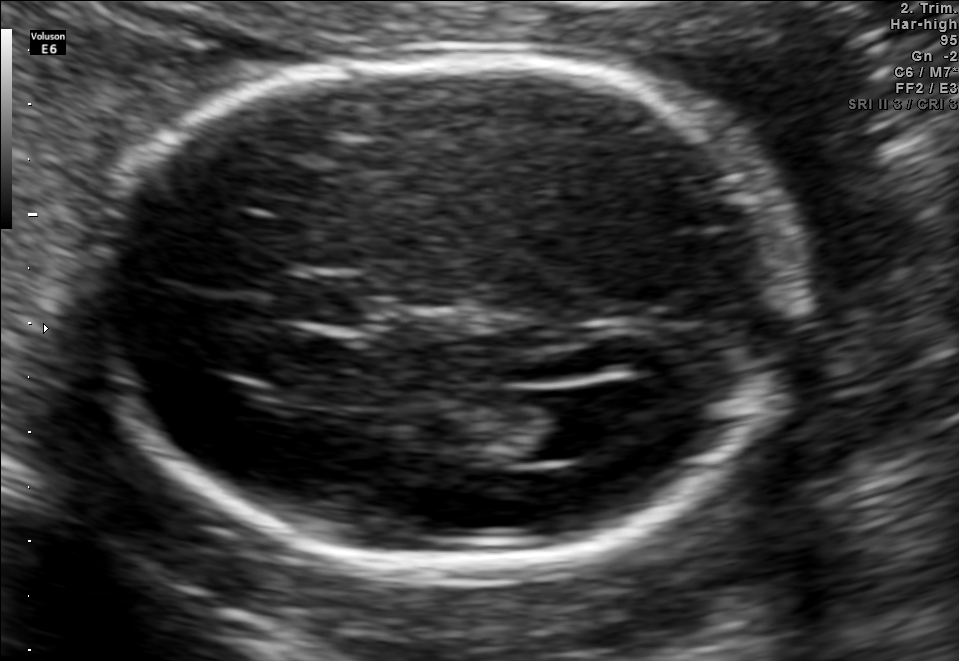
In this fetal brain, trans-ventricular plane, give the bounding box of the fetal head.

[78,45,819,578]